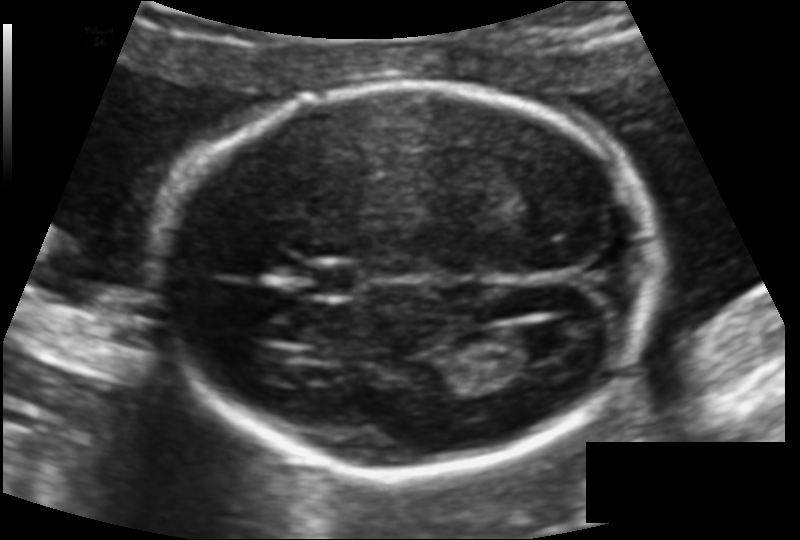
Estimate the fetal head circumference from this 2D ultrasound. Image width: 93.9 mm.

Head circumference: 169.6 mm.